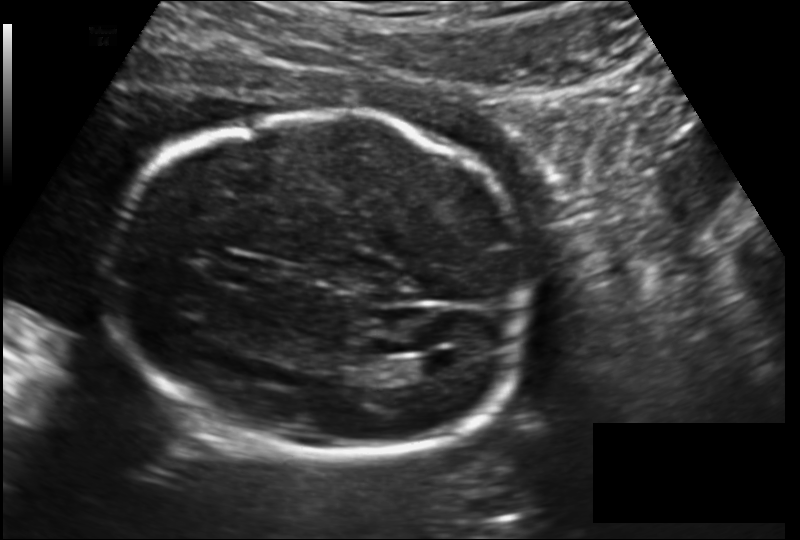
Fetal head ultrasound. Image width: 125.8 mm. Where is the cavum septum pellucidum?

CSP bounding box: [217,252,272,289]